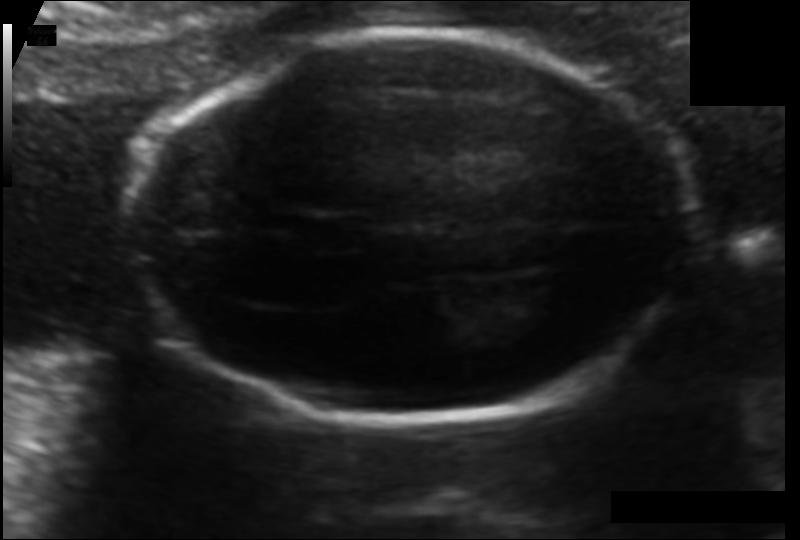
In this fetal head ultrasound, give bounding boxes for the head outline, cavum septum pellucidum (CSP), and lateral ventricle (LV), where visible. Image width: 82.3 mm.

Head: [133,31,692,421]